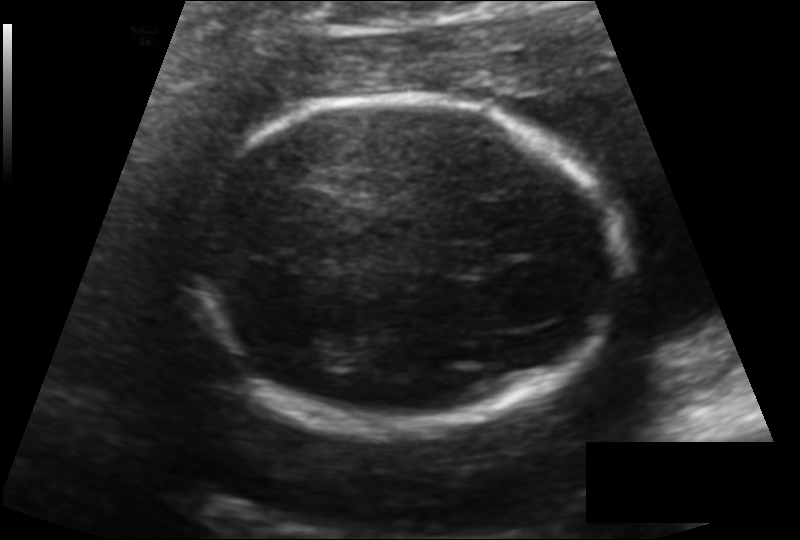
Fetal head ultrasound. Image width: 109.0 mm. Locate the fetal head and, if visible, the cavum septum pellucidum (CSP) and lateral ventricle (LV). Give bounding boxes as [x1,y1,x2,y2].

Head: [178,99,627,430]